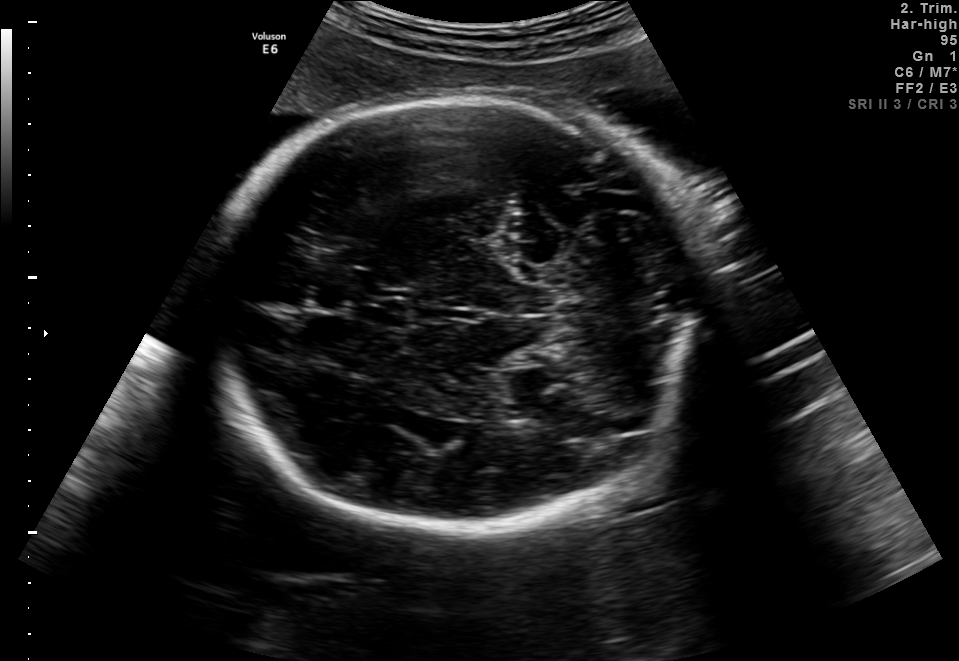
Fetal brain, trans-thalamic plane. Give [x1,y1,x2,y2] bounding boxes for each visible structure among: fetal head, CSP, LV.

Head: [204,97,693,536]
CSP: [366,301,408,327]